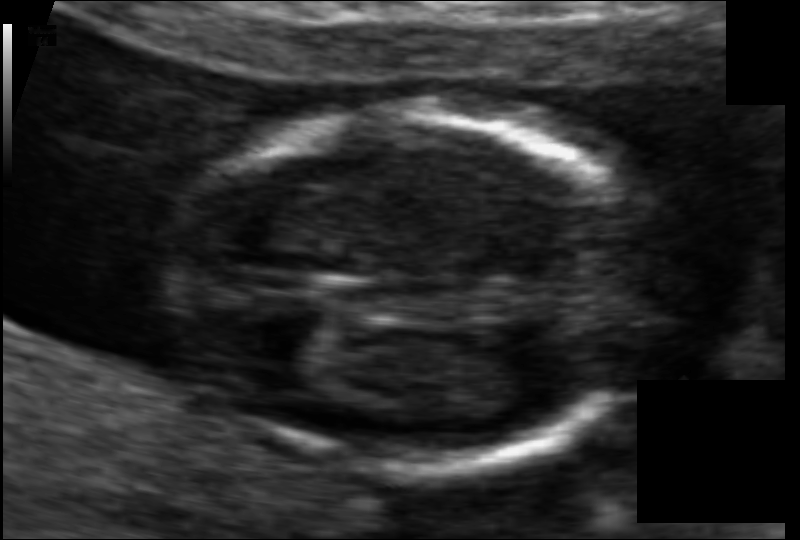
Fetal head ultrasound. Image width: 51.8 mm. Locate the fetal head.

Head: [159,111,651,471]